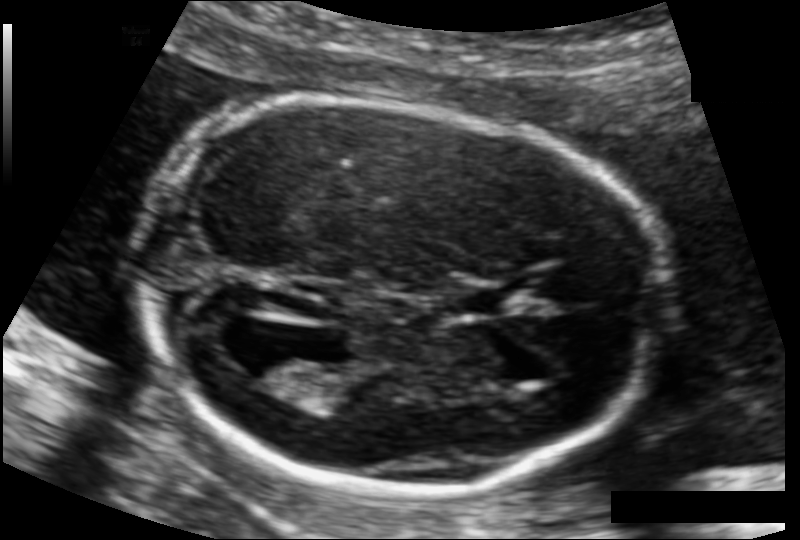
Measure the fetal head circumference shown in this ultrasound image. Image width: 85.7 mm.

Head circumference: 161.6 mm.